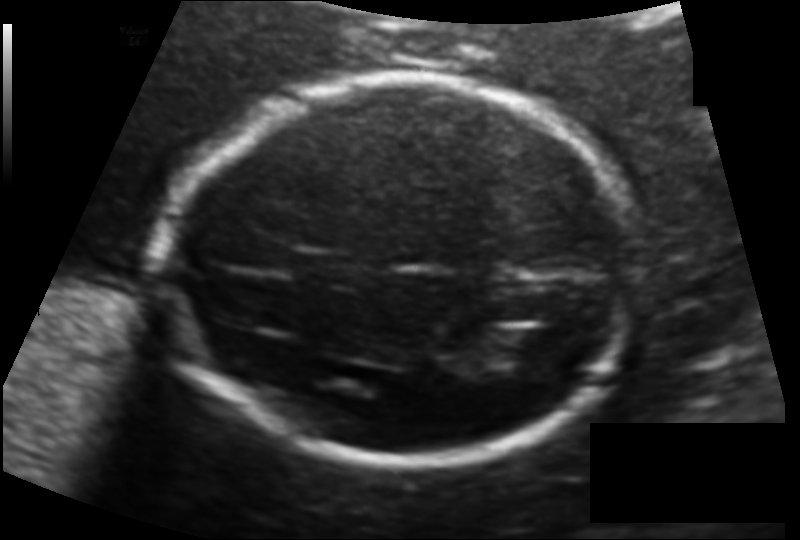
Fetal head ultrasound. Image width: 98.0 mm. Locate the lateral ventricle.

Lateral ventricle: [502,330,556,362]